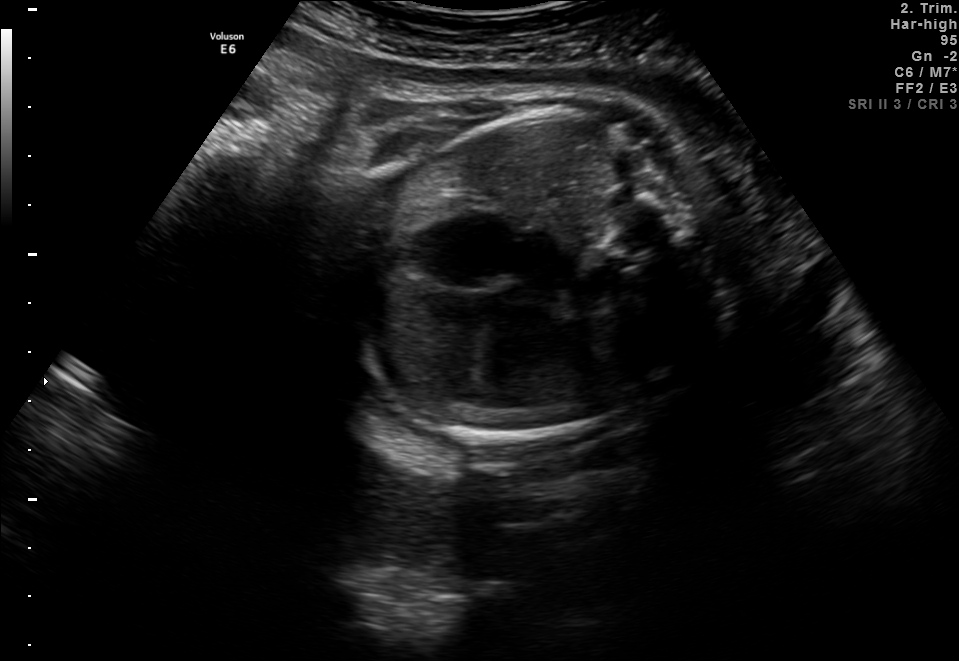
Classify this ultrasound image as one of these — fetal abdomen, fetal brain, fetal femur, fetal thorax, maternal cervix, or other. If it's fetal brain and one of the three standard brain planes (trans-thalamic, trans-cerebellum, trans-ventricular), name which.

Fetal thorax